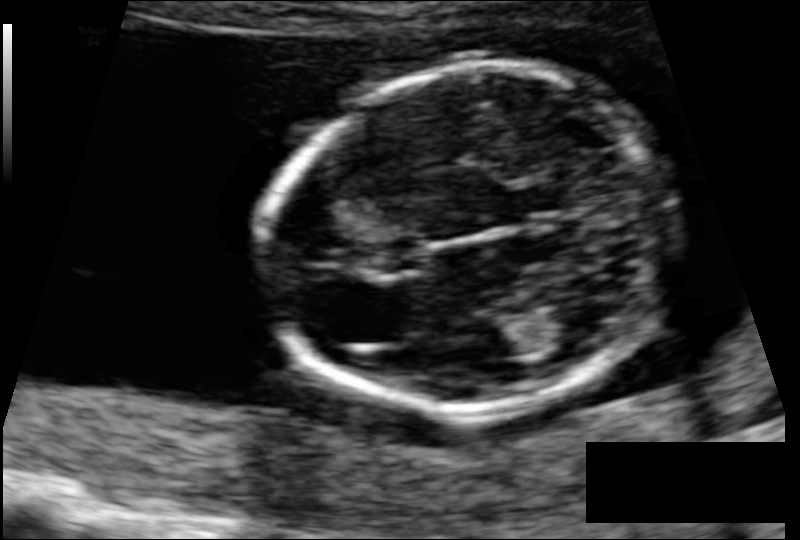
From this fetal ultrasound, estimate the head circumference (image width 70.5 mm).

Head circumference: 106.5 mm.